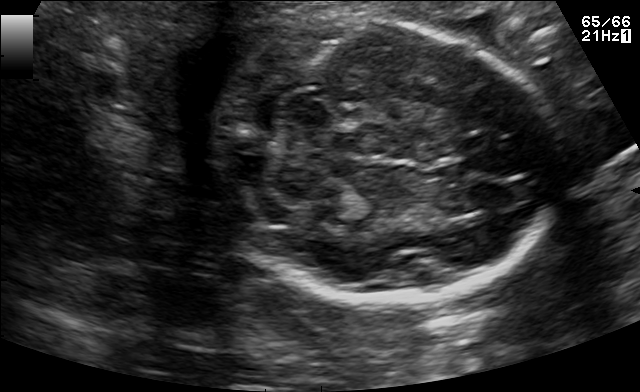
Fetal brain, trans-cerebellum plane. Locate the fetal head.

Head: [203,20,561,302]